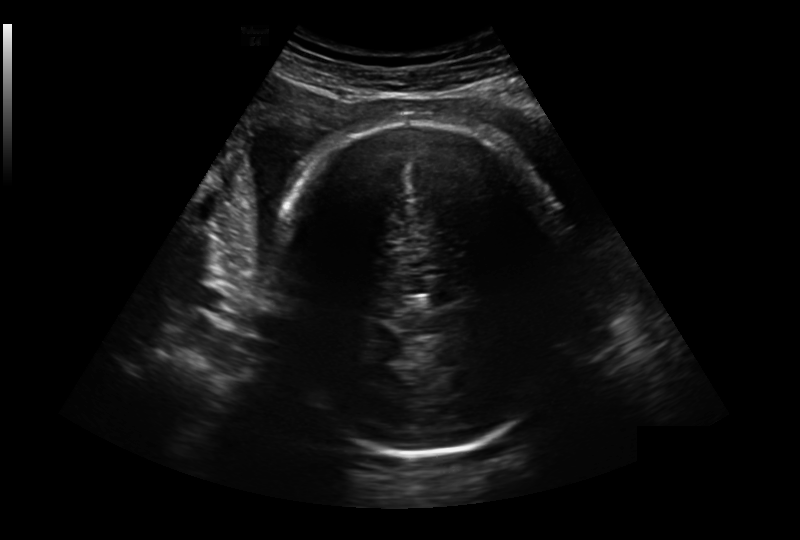
From this fetal ultrasound, estimate the head circumference (image width 225.0 mm).

Head circumference: 284.0 mm.